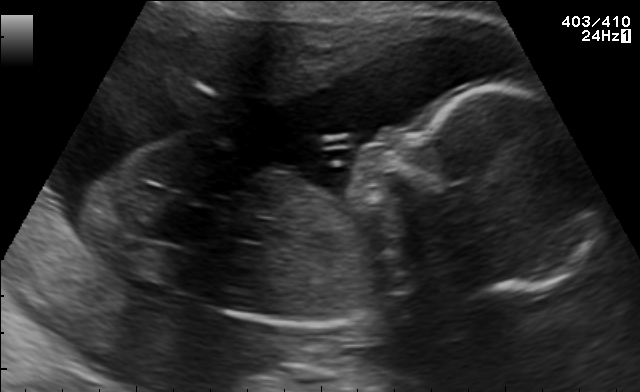
This is a 2D ultrasound frame. Does it show fetal abdomen, fetal brain, fetal femur, fetal thorax, maternal cervix, or other? If it's fetal brain and one of the three standard brain planes (trans-thalamic, trans-cerebellum, trans-ventricular), name which.

Other